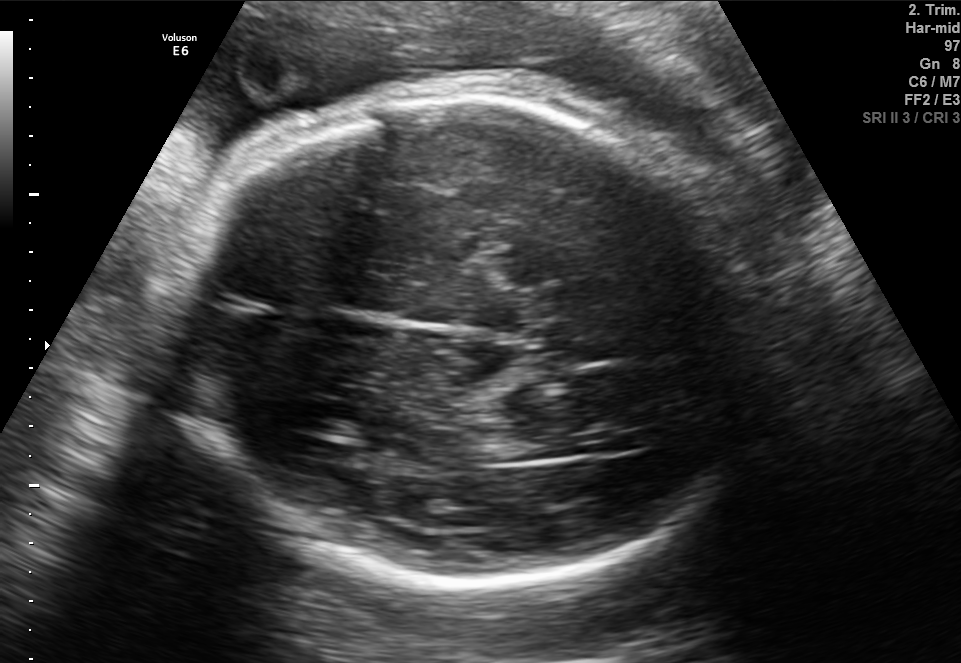
Fetal brain, trans-thalamic plane. Locate the fetal head.

Head: [191,103,766,588]